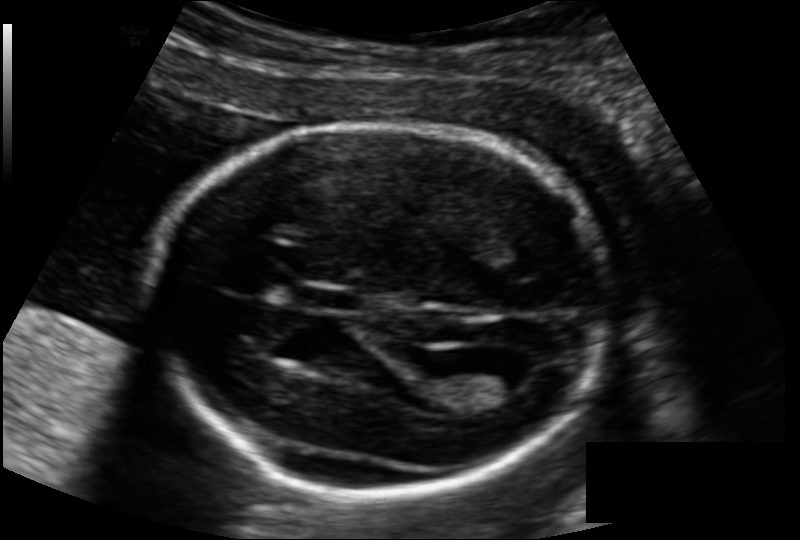
What is the fetal head circumference? Image width is 106.7 mm.

176.4 mm